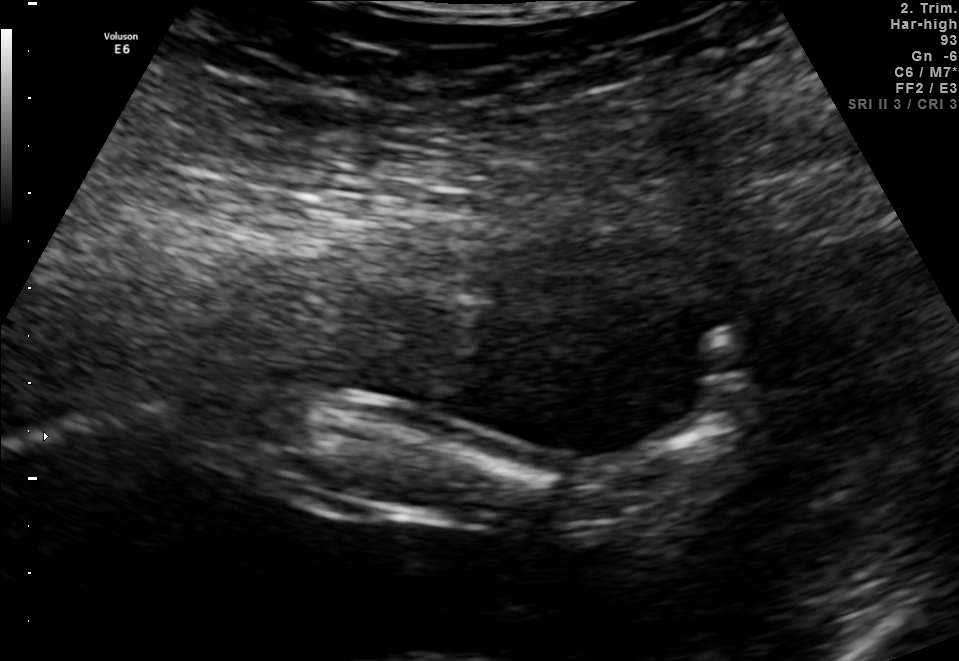
Which standard ultrasound plane is shown: fetal abdomen, fetal brain, fetal femur, fetal thorax, maternal cervix, or other? If it's fetal brain and one of the three standard brain planes (trans-thalamic, trans-cerebellum, trans-ventricular), name which.

Other